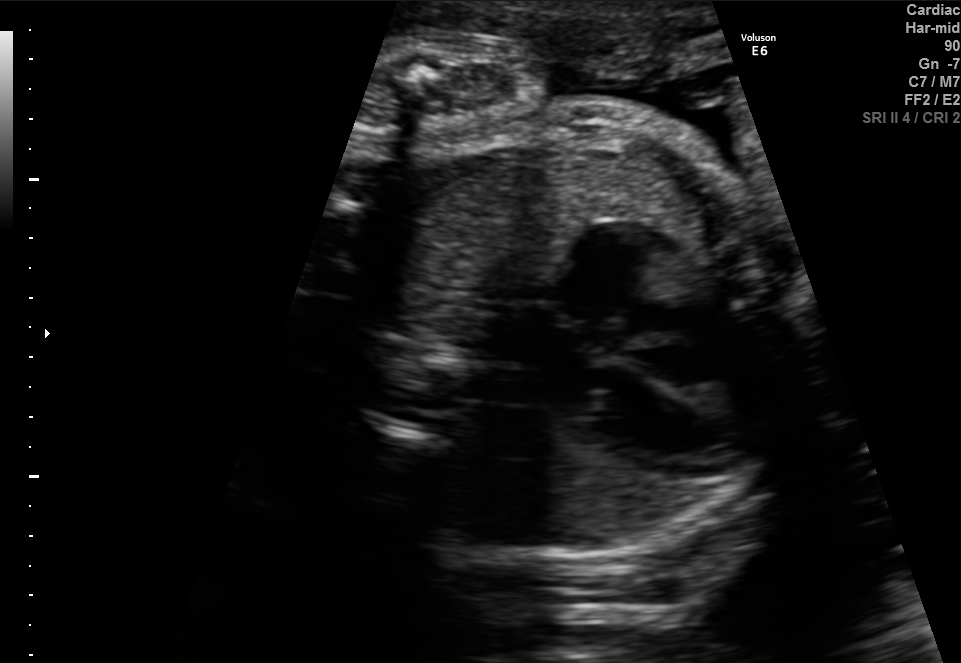
This is a 2D ultrasound frame. Does it show fetal abdomen, fetal brain, fetal femur, fetal thorax, maternal cervix, or other? If it's fetal brain and one of the three standard brain planes (trans-thalamic, trans-cerebellum, trans-ventricular), name which.

Fetal thorax